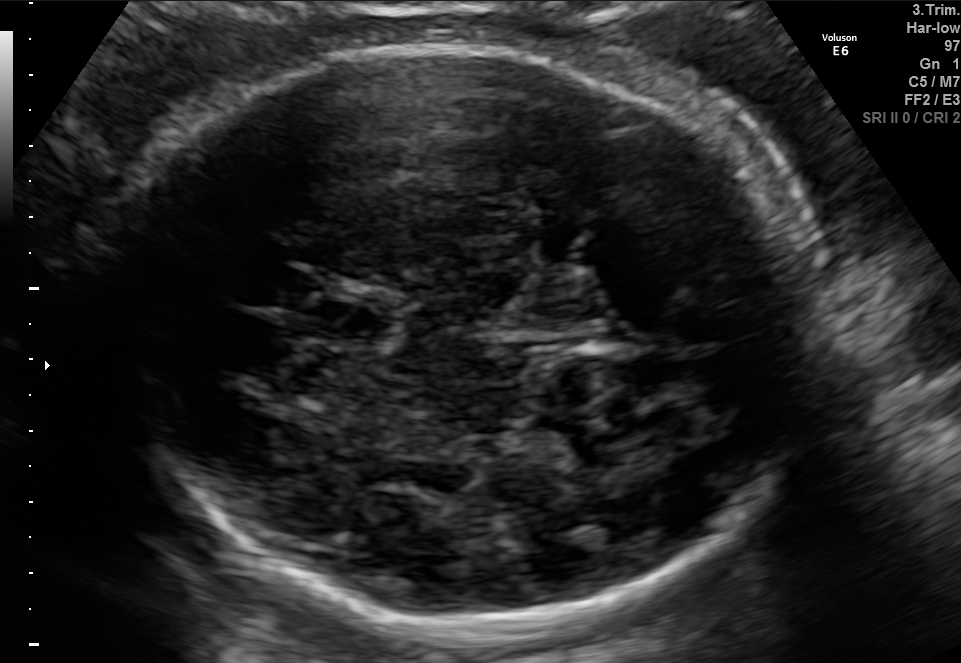
Fetal brain, trans-thalamic plane. Where is the cavum septum pellucidum?

CSP bounding box: [323,300,390,347]